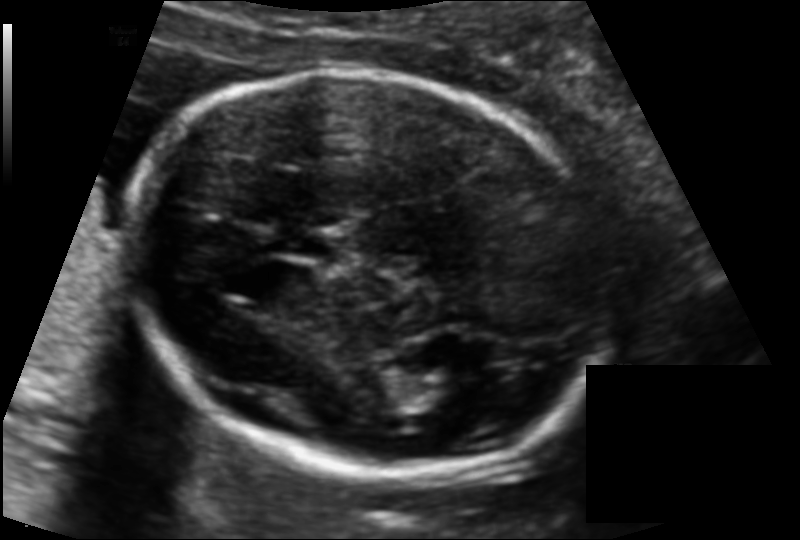
In this fetal head ultrasound, give bounding boxes for the head outline, cavum septum pellucidum (CSP), and lateral ventricle (LV), where visible. Image width: 93.1 mm.

Head: [132,73,606,477]
CSP: [275,221,350,270]